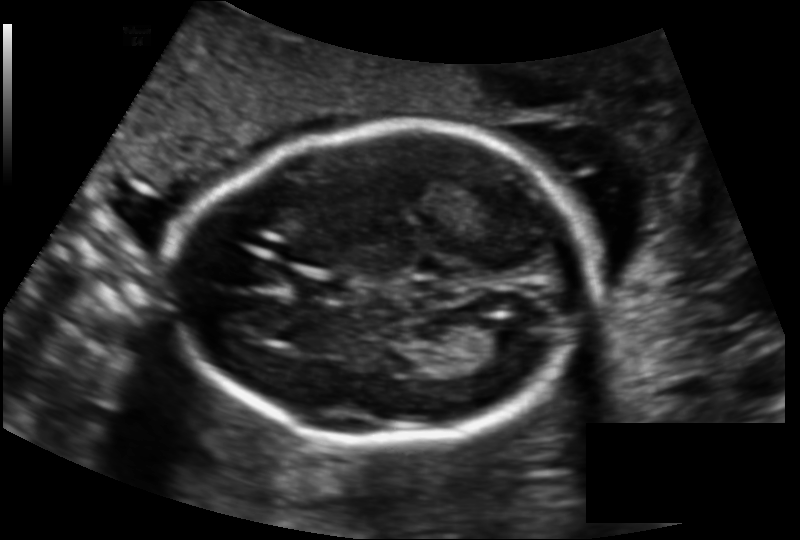
Fetal head ultrasound. Image width: 109.7 mm. Where is the fetal head?

Head bounding box: [177,124,593,444]